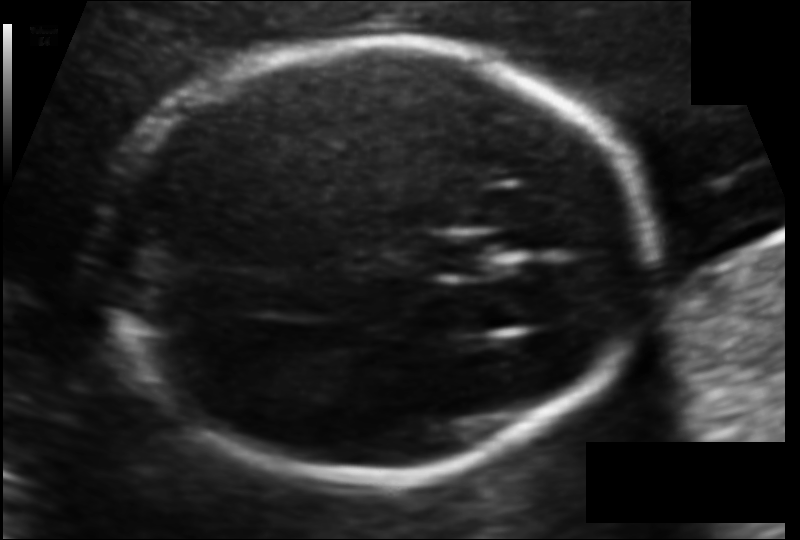
Fetal head ultrasound. Image width: 83.5 mm. Where is the cavum septum pellucidum?

CSP bounding box: [429,235,497,278]